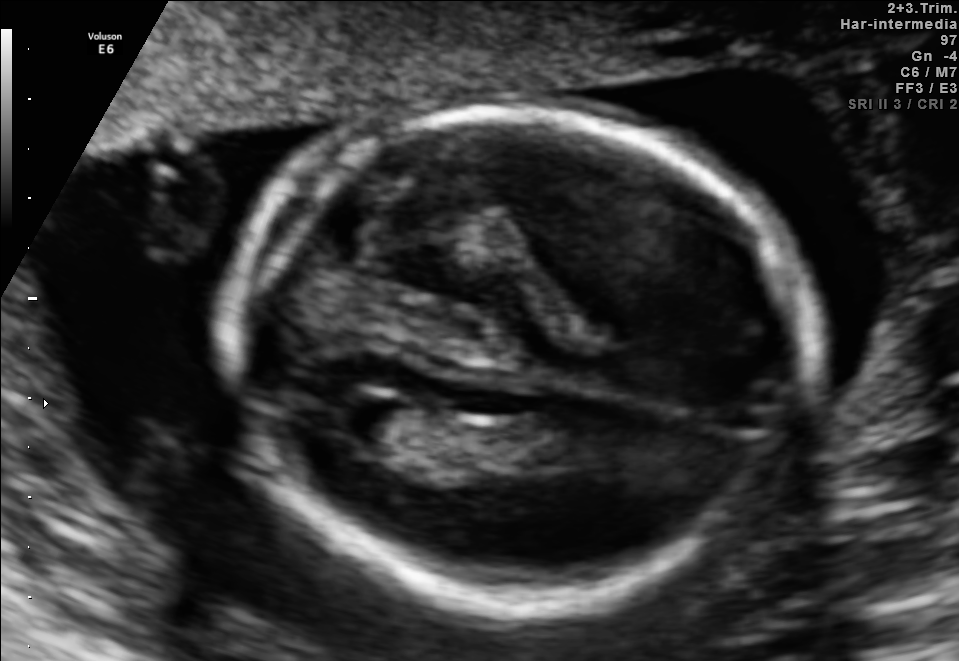
Fetal brain, trans-ventricular plane. Locate the fetal head.

Head: [215,101,826,618]